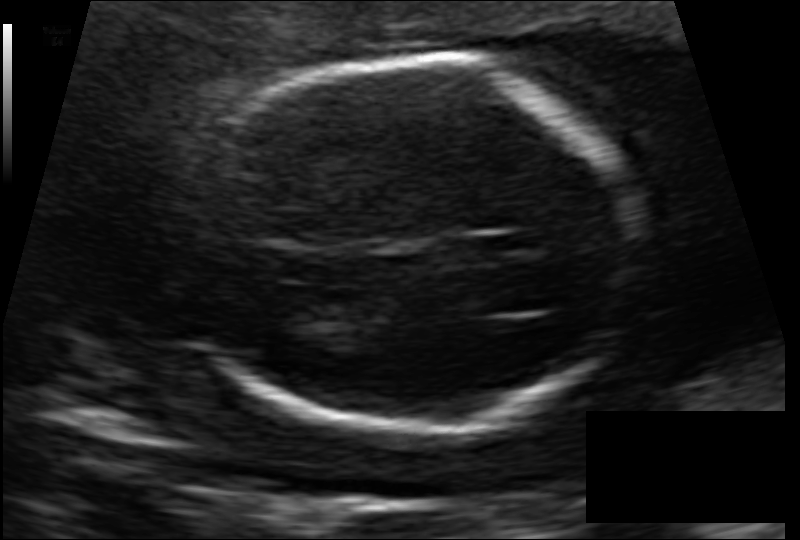
What is the fetal head circumference? Image width is 103.2 mm.

173.8 mm